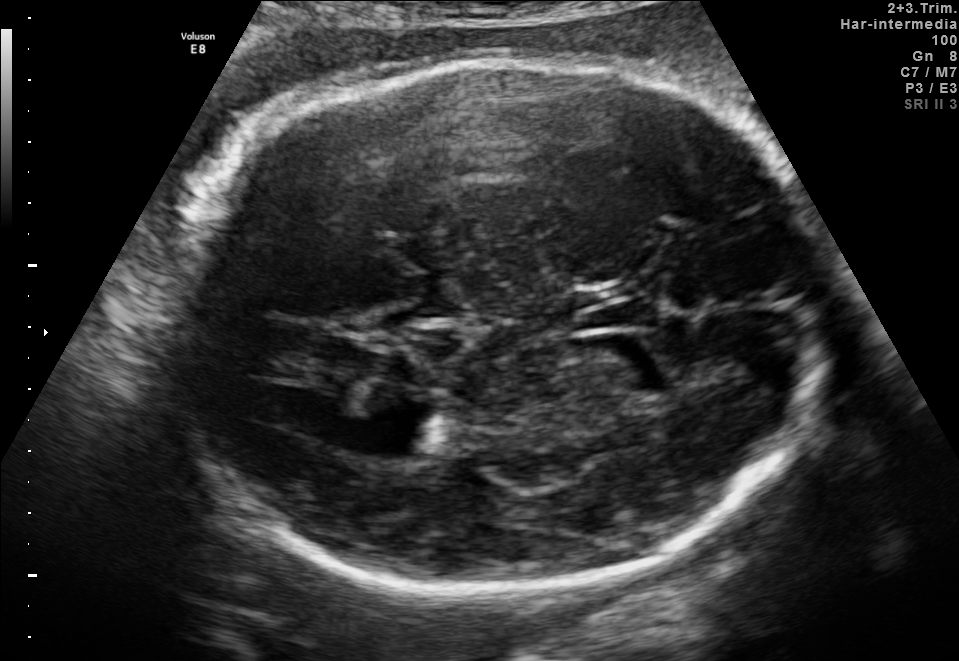
Fetal brain, trans-thalamic plane. Locate the fetal head and, if visible, the cavum septum pellucidum (CSP) and lateral ventricle (LV). Give bounding boxes as [x1,y1,x2,y2].

Head: [172,55,819,594]
Lateral ventricle: [372,407,452,455]